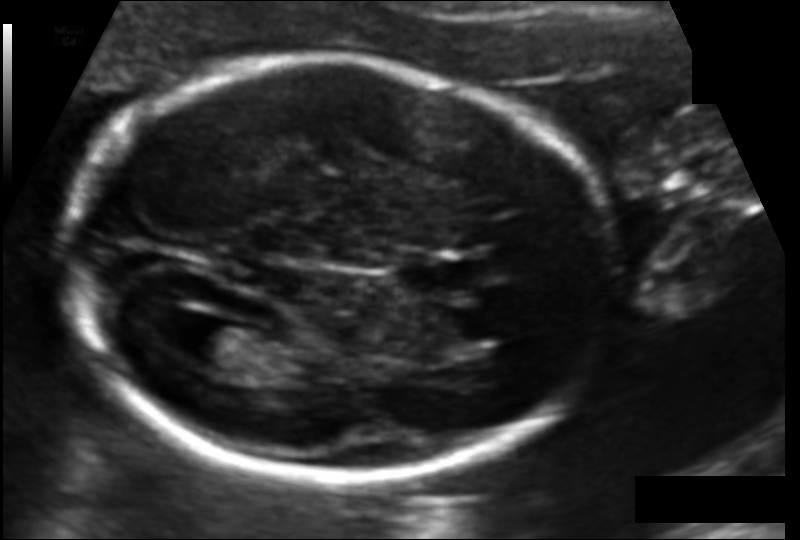
In this fetal head ultrasound, give bounding boxes for the head outline, cavum septum pellucidum (CSP), and lateral ventricle (LV), where visible. Image width: 91.0 mm.

Head: [64,57,616,481]
CSP: [398,255,466,296]
Lateral ventricle: [176,315,253,371]